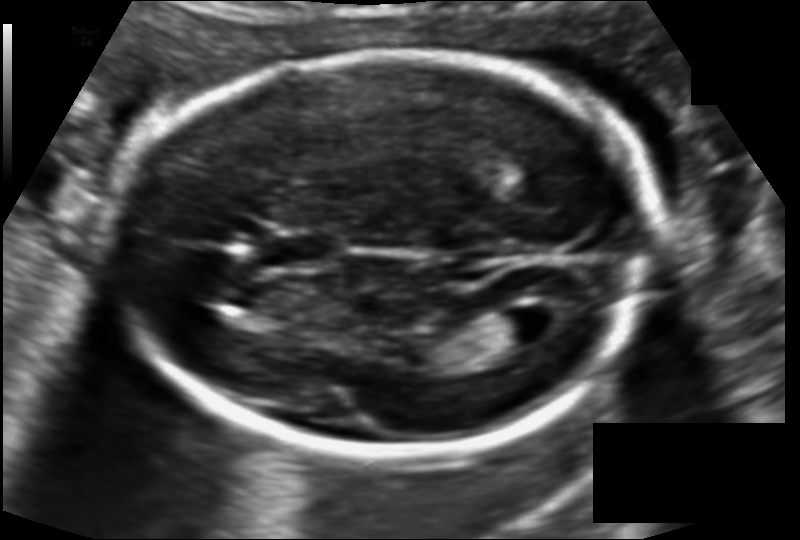
Fetal head ultrasound. Image width: 92.2 mm. Give [x1,y1,x2,y2] bounding boxes for each visible structure among: fetal head, CSP, LV.

Head: [108,53,653,451]
CSP: [269,233,331,266]
Lateral ventricle: [483,297,561,355]